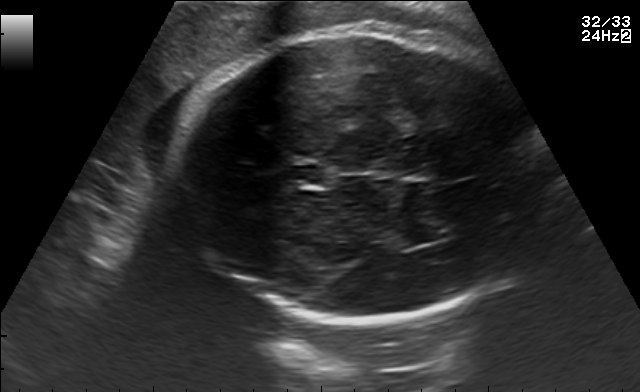
Fetal brain, trans-thalamic plane. Give [x1,y1,x2,y2] bounding boxes for each visible structure among: fetal head, CSP, LV.

Head: [168,29,545,320]
CSP: [284,165,323,184]
Lateral ventricle: [391,220,452,252]